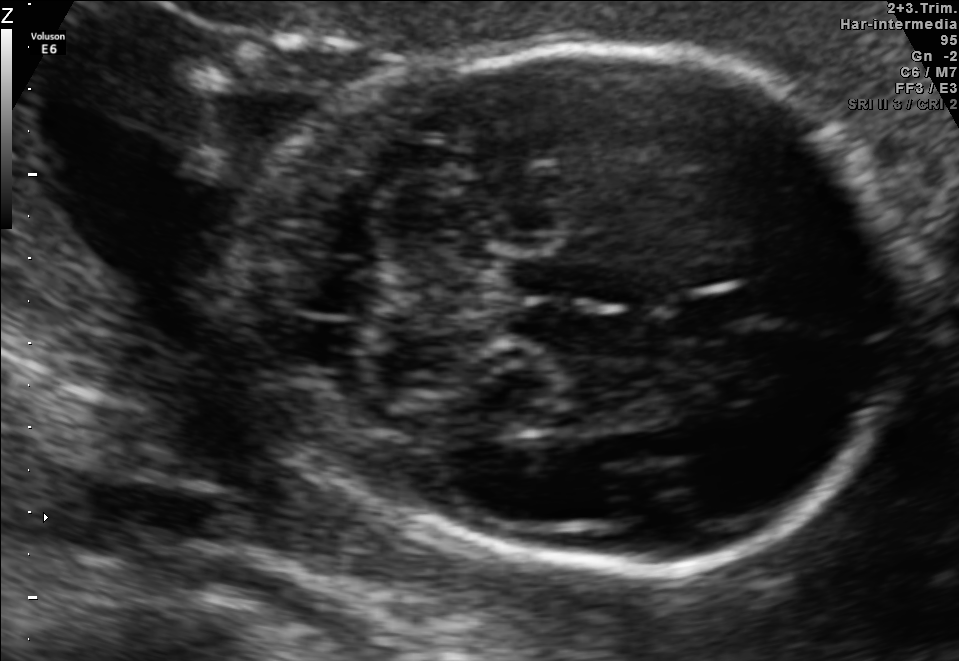
In this fetal brain, trans-cerebellum plane, give the bounding box of the fetal head.

[234,46,913,569]